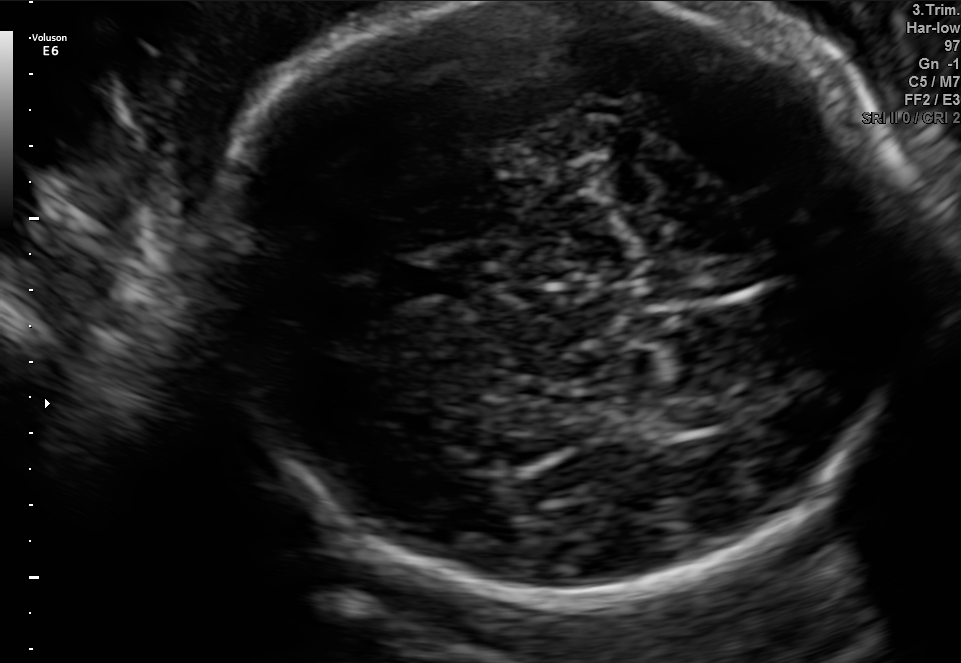
In this fetal brain, trans-thalamic plane, give the bounding box of the cavum septum pellucidum.

[396,258,487,305]